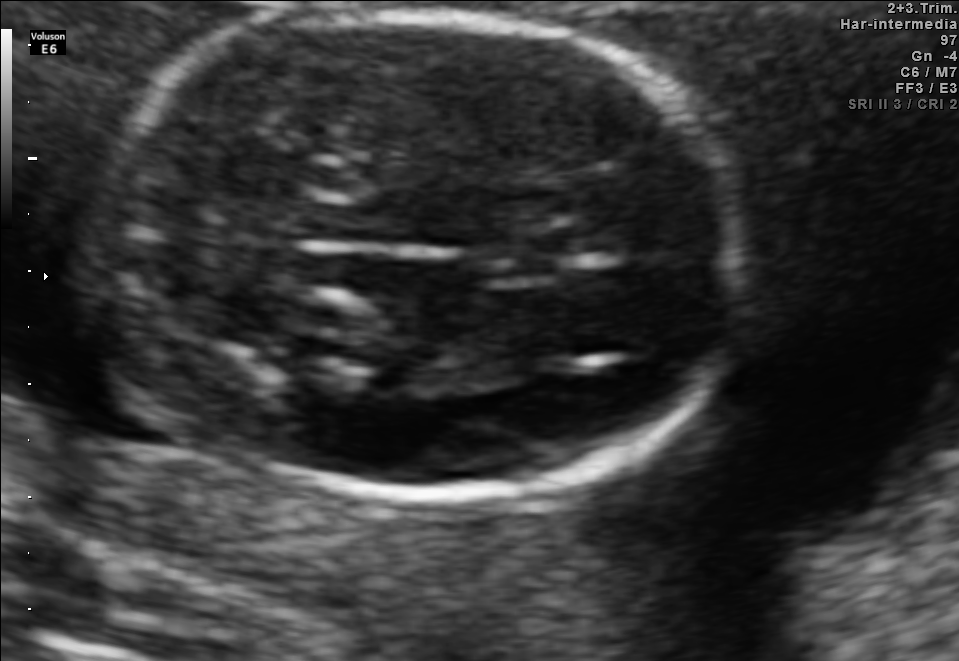
In this fetal brain, trans-thalamic plane, give the bounding box of the fetal head.

[99,13,748,496]